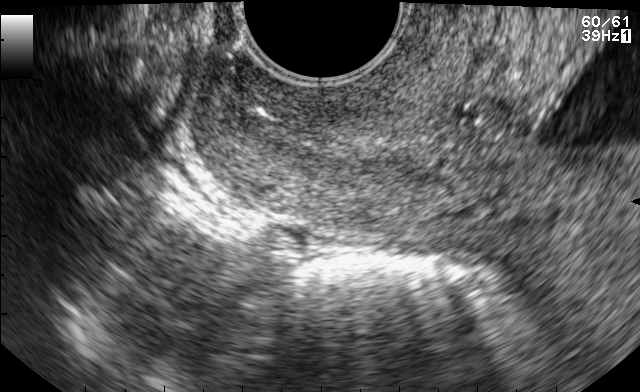
Identify the standard plane in this ultrasound image: fetal abdomen, fetal brain, fetal femur, fetal thorax, maternal cervix, or other. If it's fetal brain and one of the three standard brain planes (trans-thalamic, trans-cerebellum, trans-ventricular), name which.

Maternal cervix